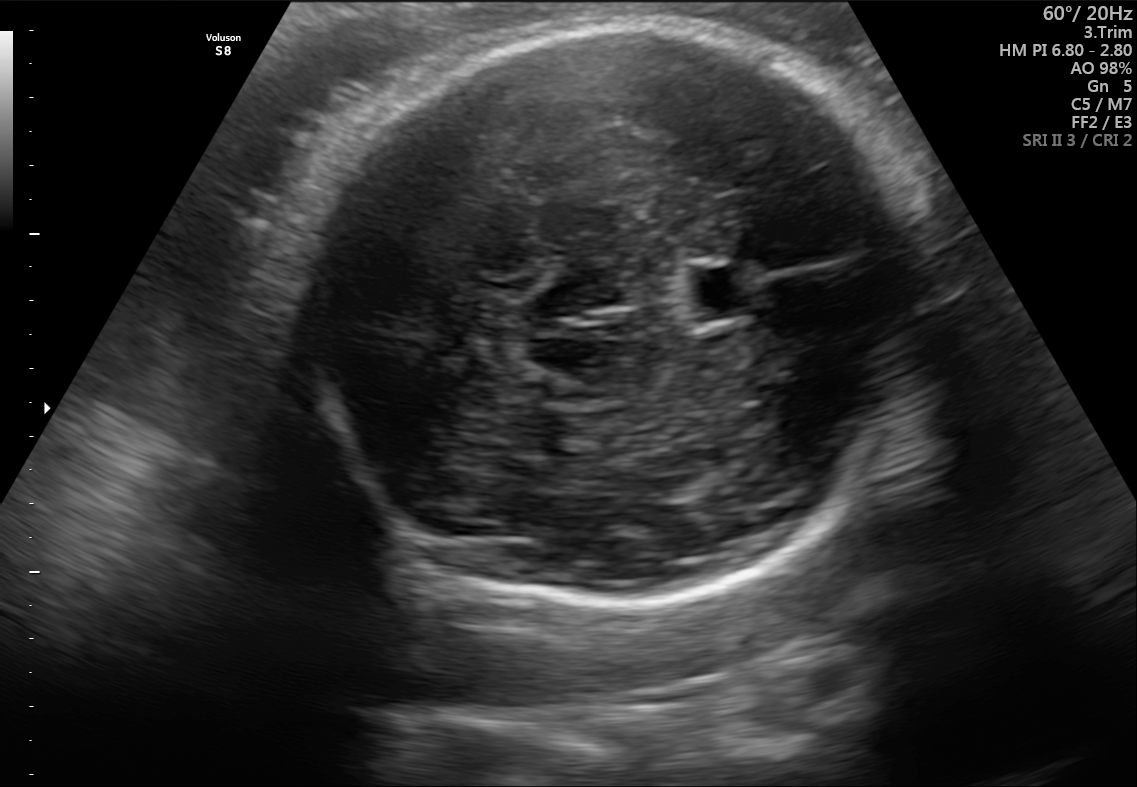
Fetal brain, trans-thalamic plane. Give [x1,y1,x2,y2] bounding boxes for each visible structure among: fetal head, CSP, LV.

Head: [294,29,933,608]
CSP: [682,260,767,325]